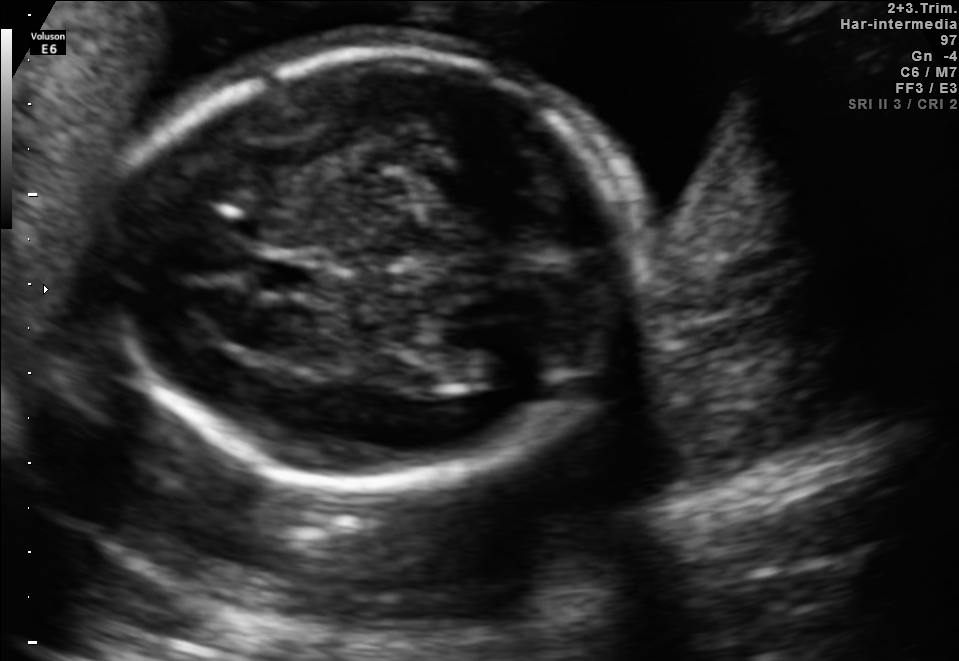
In this fetal brain, trans-thalamic plane, give bounding boxes for the head outline, cavum septum pellucidum (CSP), and lateral ventricle (LV), where visible.

Head: [111,48,648,473]
CSP: [255,260,323,294]
Lateral ventricle: [419,323,522,387]